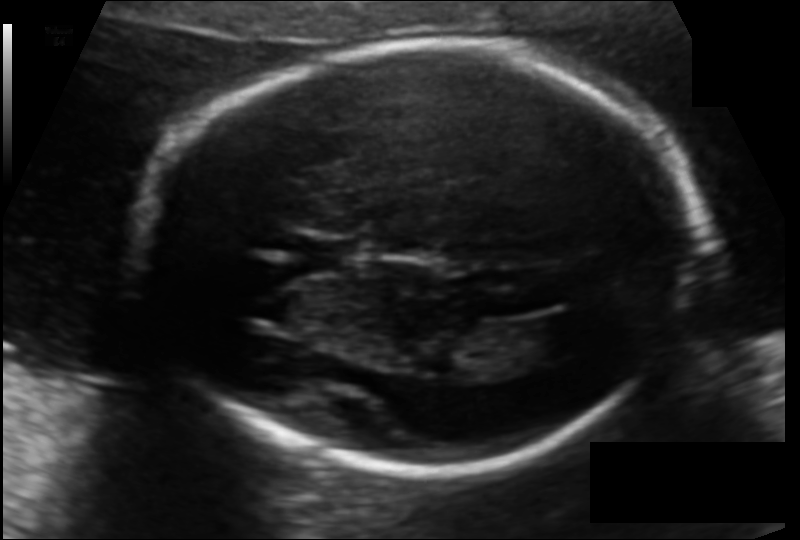
Measure the fetal head circumference shown in this ultrasound image. Image width: 97.4 mm.

Head circumference: 193.1 mm.